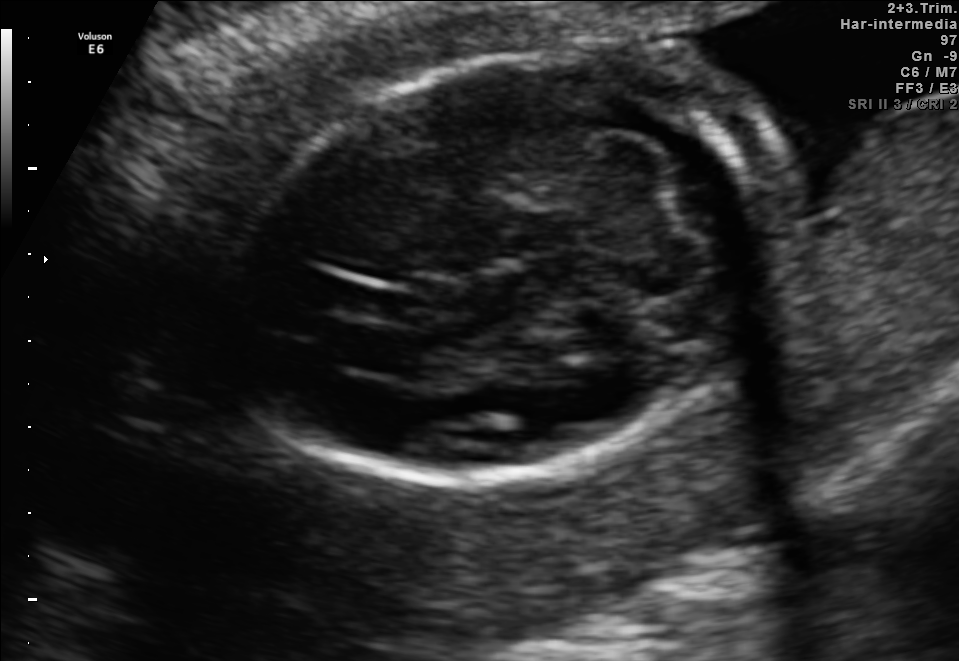
Fetal brain, trans-cerebellum plane. Give [x1,y1,x2,y2] bounding boxes for each visible structure among: fetal head, CSP, LV.

Head: [228,47,803,484]